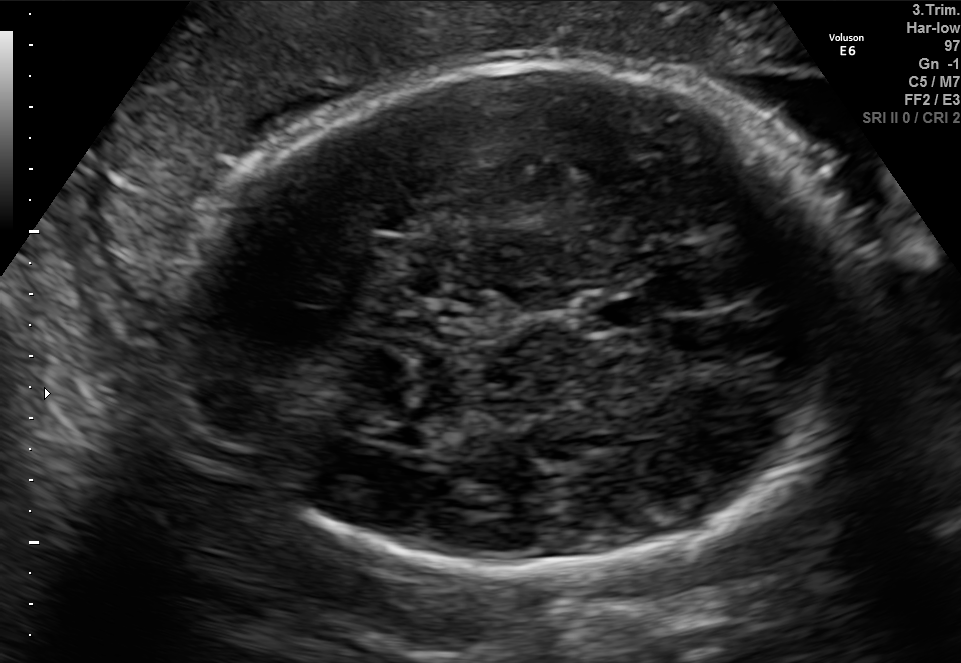
In this fetal brain, trans-thalamic plane, give the bounding box of the fetal head.

[191,57,862,574]